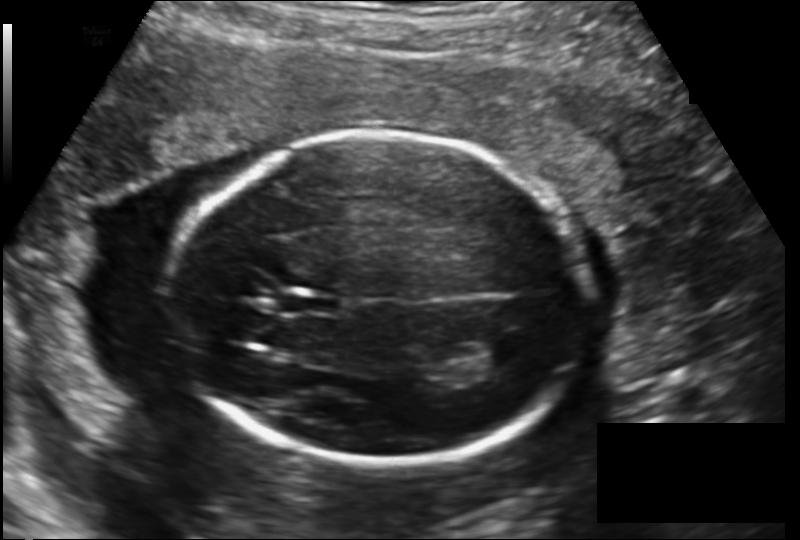
What is the fetal head circumference? Image width is 130.6 mm.

199.3 mm